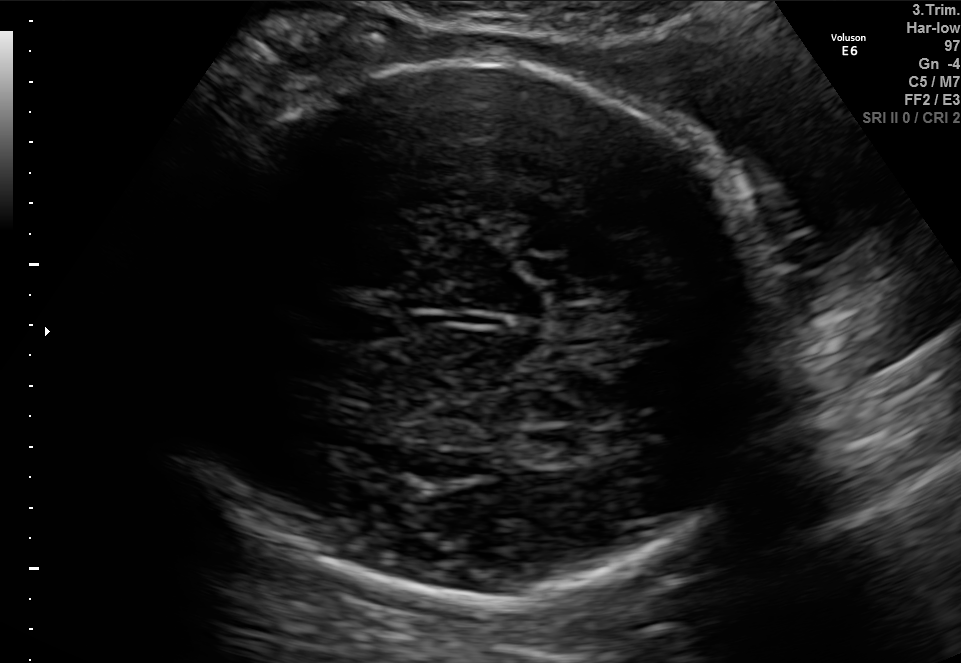
Fetal brain, trans-thalamic plane. Locate the fetal head and, if visible, the cavum septum pellucidum (CSP) and lateral ventricle (LV). Give bounding boxes as [x1,y1,x2,y2].

Head: [157,60,774,607]
CSP: [318,312,403,342]
Lateral ventricle: [505,424,586,470]